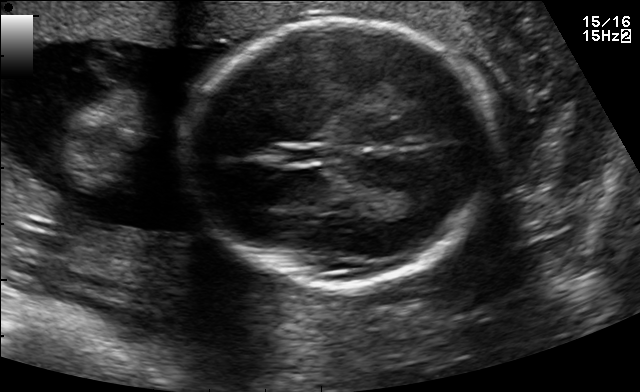
In this fetal brain, trans-thalamic plane, give the bounding box of the cavum septum pellucidum.

[280,144,331,165]